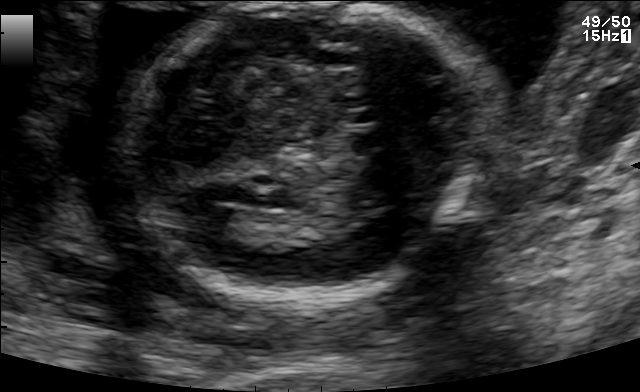
In this fetal brain, trans-thalamic plane, give the bounding box of the fetal head.

[133,2,467,302]